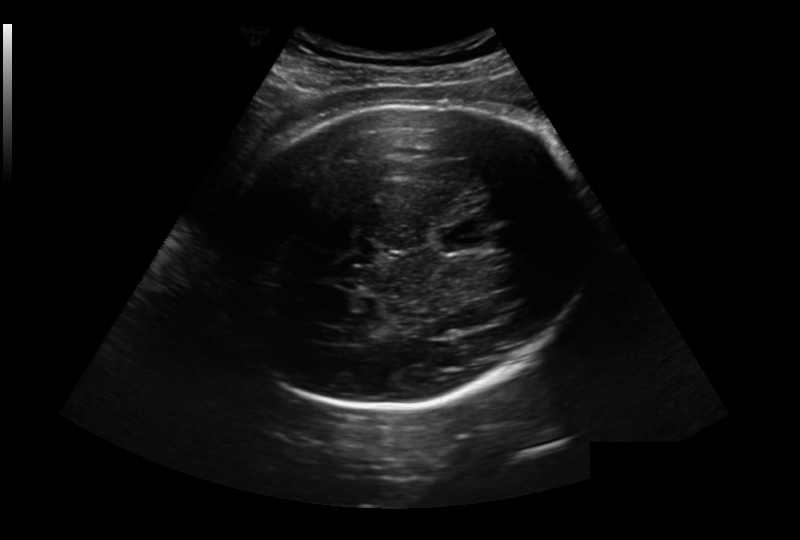
In this fetal head ultrasound, give the bounding box of the cavum septum pellucidum. Image width: 224.8 mm.

[435,220,494,255]